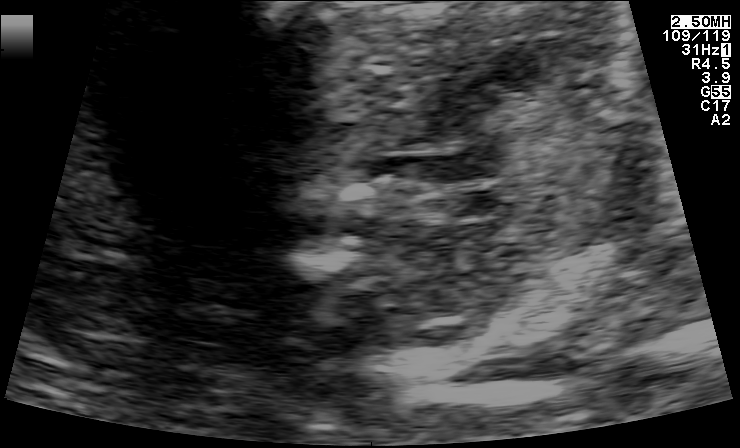
Identify the standard plane in this ultrasound image: fetal abdomen, fetal brain, fetal femur, fetal thorax, maternal cervix, or other. If it's fetal brain and one of the three standard brain planes (trans-thalamic, trans-cerebellum, trans-ventricular), name which.

Other